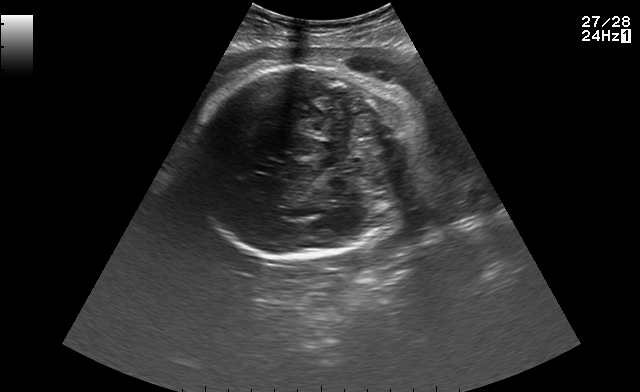
Fetal brain, trans-cerebellum plane. Where is the fetal head?

Head bounding box: [192,63,411,259]